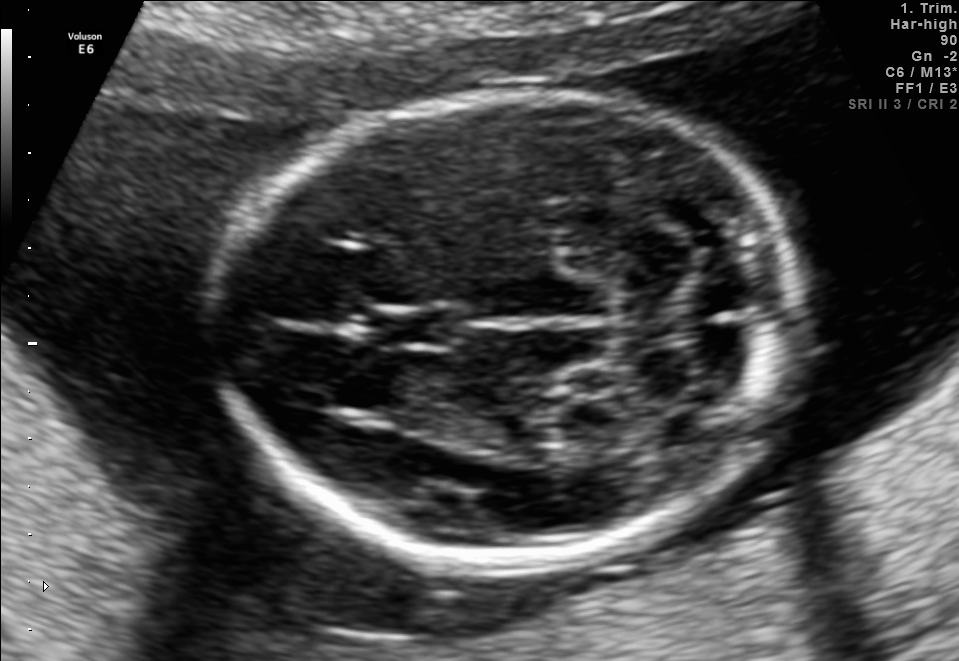
Fetal brain, trans-cerebellum plane. Locate the cavum septum pellucidum.

CSP: [378,307,462,348]